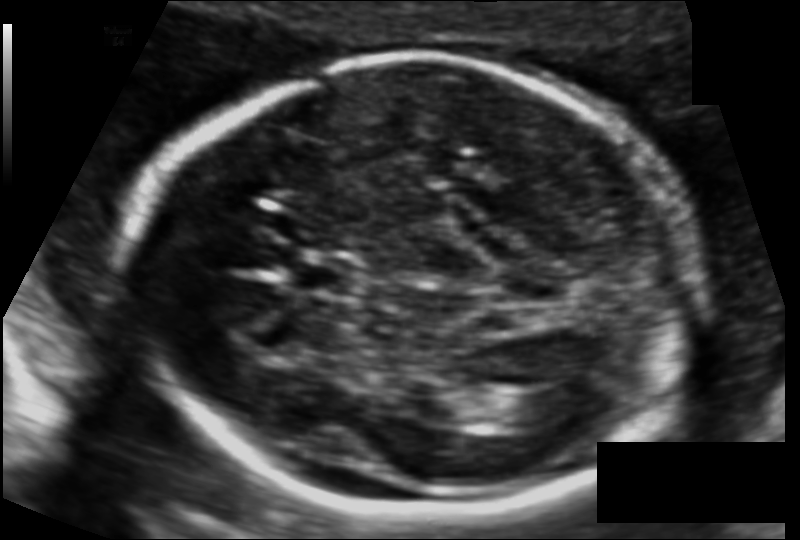
Fetal head ultrasound. Image width: 89.5 mm. Where is the fetal head?

Head bounding box: [128,59,702,512]